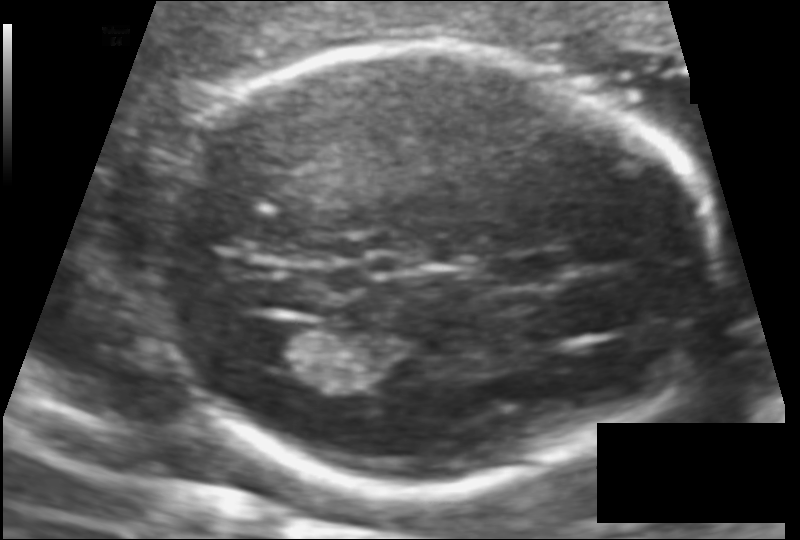
Fetal head ultrasound. Image width: 84.7 mm. Where is the fetal head?

Head bounding box: [151,48,717,489]